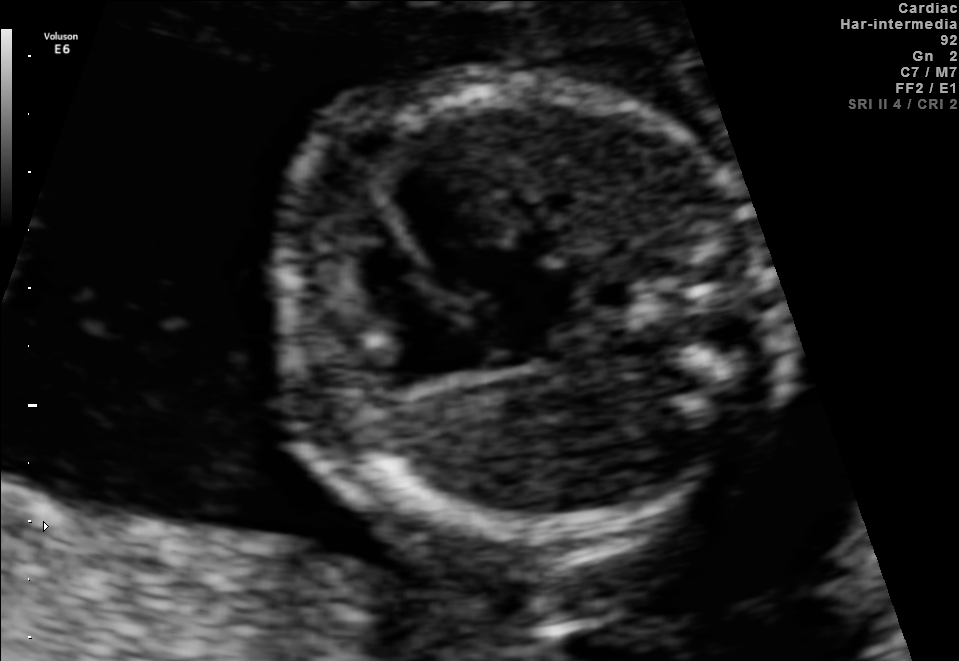
Identify the standard plane in this ultrasound image: fetal abdomen, fetal brain, fetal femur, fetal thorax, maternal cervix, or other. If it's fetal brain and one of the three standard brain planes (trans-thalamic, trans-cerebellum, trans-ventricular), name which.

Fetal thorax